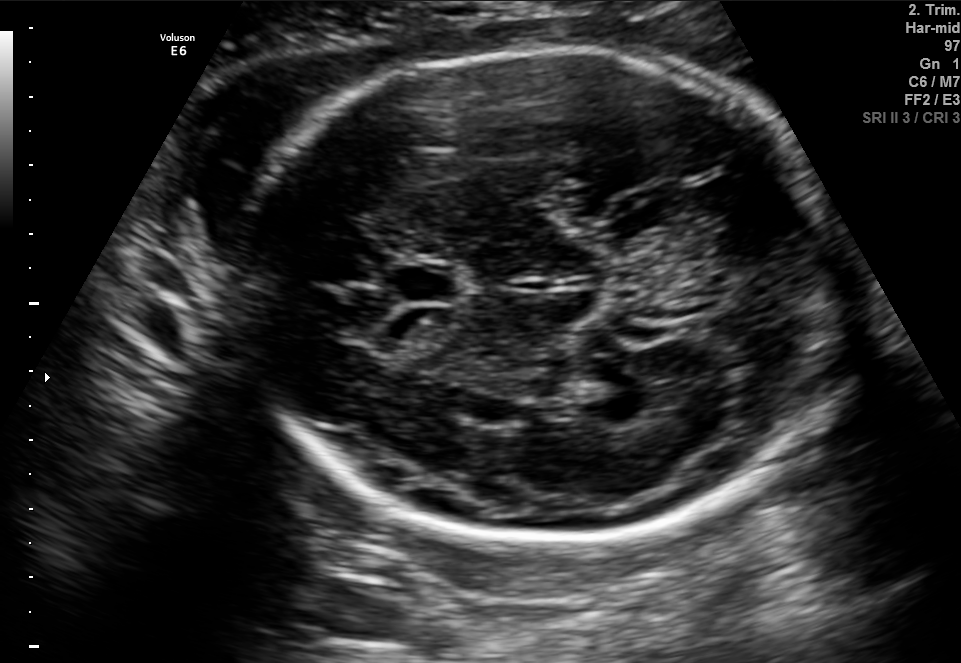
This is a 2D ultrasound frame. Does it show fetal abdomen, fetal brain, fetal femur, fetal thorax, maternal cervix, or other? If it's fetal brain and one of the three standard brain planes (trans-thalamic, trans-cerebellum, trans-ventricular), name which.

Fetal brain (trans-thalamic plane)